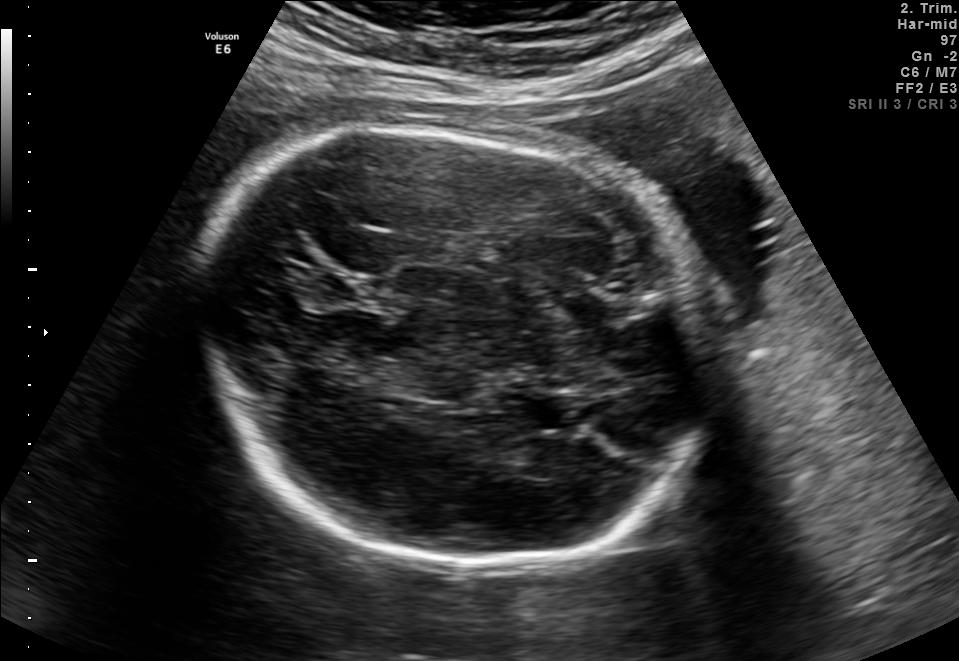
This is a 2D ultrasound frame. Does it show fetal abdomen, fetal brain, fetal femur, fetal thorax, maternal cervix, or other? If it's fetal brain and one of the three standard brain planes (trans-thalamic, trans-cerebellum, trans-ventricular), name which.

Fetal brain (trans-thalamic plane)